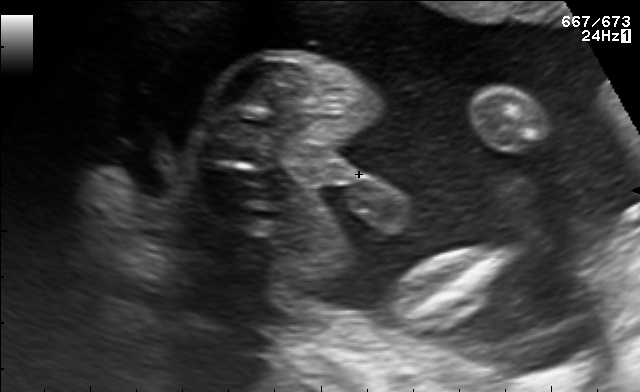
Identify the standard plane in this ultrasound image: fetal abdomen, fetal brain, fetal femur, fetal thorax, maternal cervix, or other. If it's fetal brain and one of the three standard brain planes (trans-thalamic, trans-cerebellum, trans-ventricular), name which.

Other